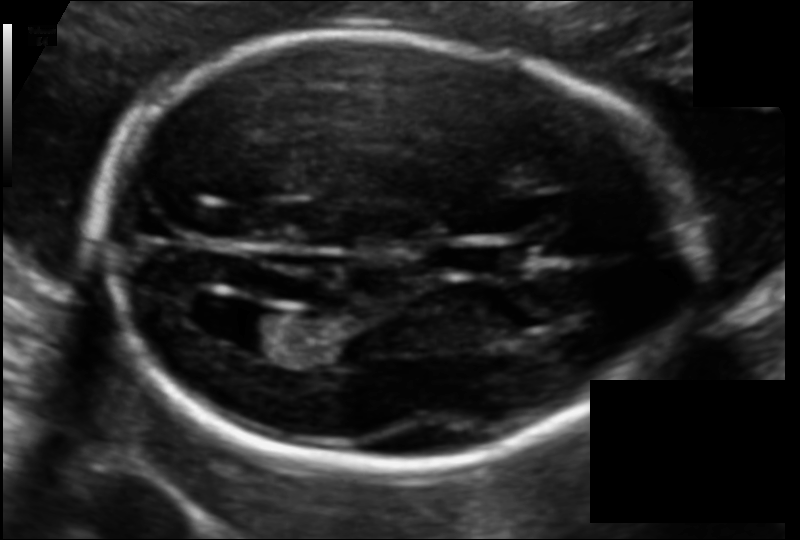
Fetal head ultrasound. Image width: 86.6 mm. Locate the lateral ventricle.

Lateral ventricle: [219,304,301,364]